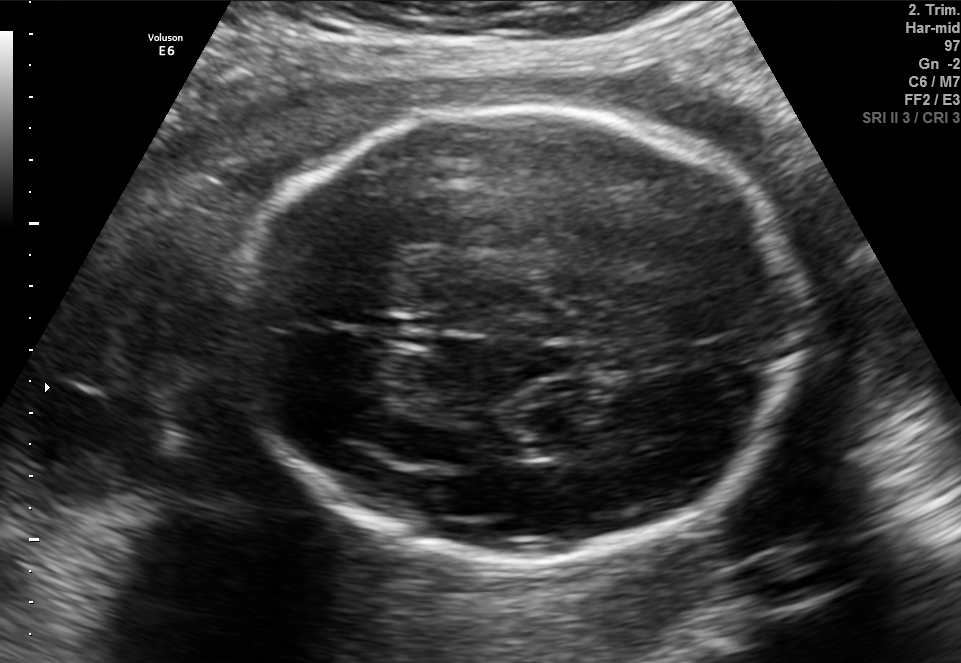
Fetal brain, trans-thalamic plane. Locate the fetal head.

Head: [220,107,799,558]